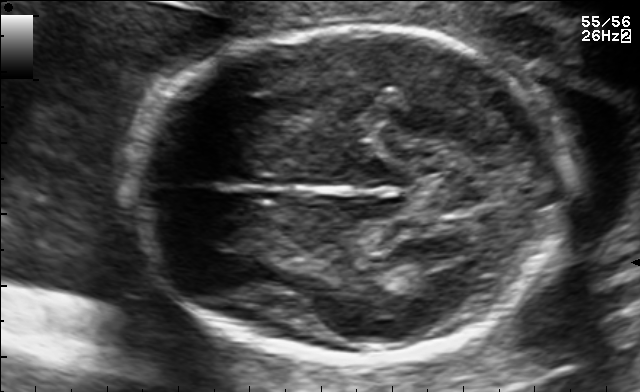
Fetal brain, trans-thalamic plane. Locate the fetal head and, if visible, the cavum septum pellucidum (CSP) and lateral ventricle (LV). Give bounding boxes as [x1,y1,x2,y2].

Head: [127,26,572,359]